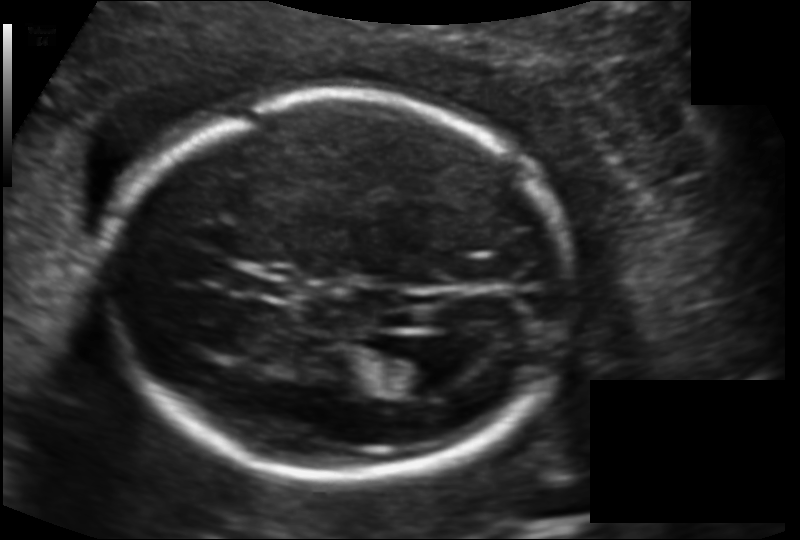
Measure the fetal head circumference shown in this ultrasound image. Image width: 107.3 mm.

Head circumference: 183.5 mm.